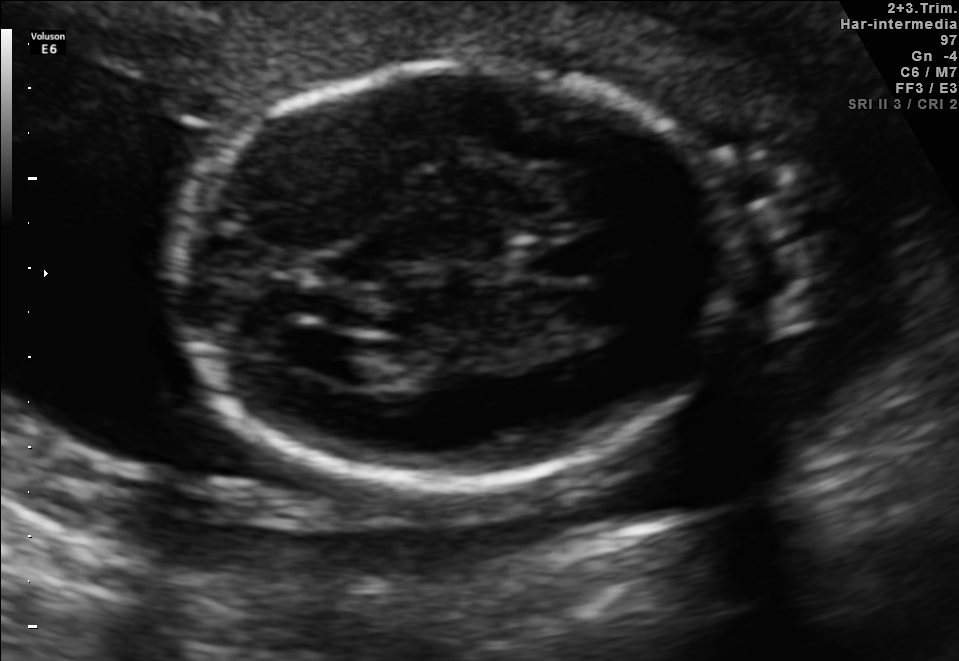
In this fetal brain, trans-ventricular plane, give the bounding box of the fetal head.

[158,58,759,495]